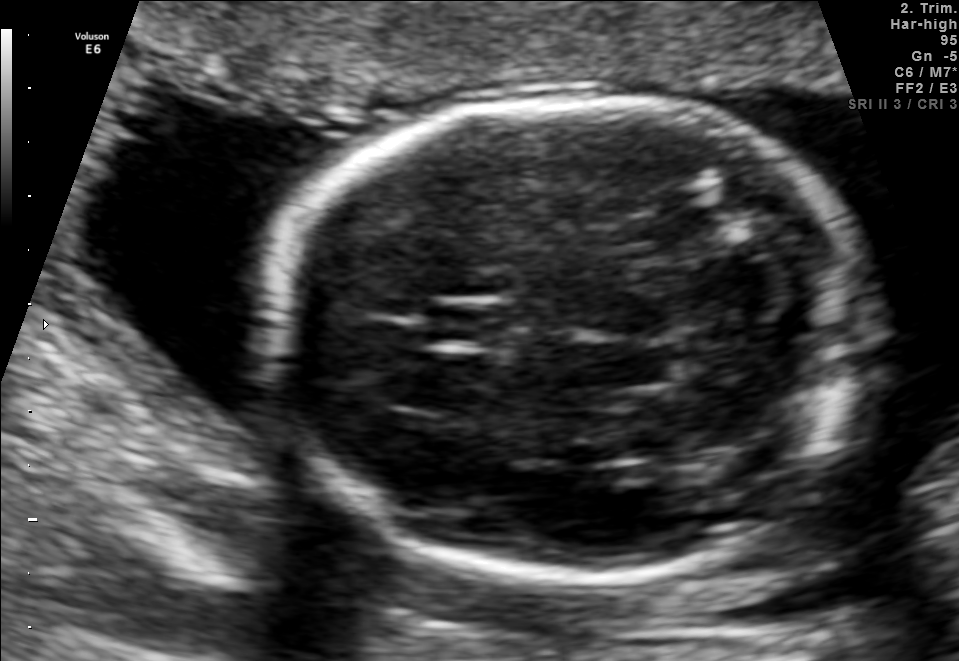
Fetal brain, trans-cerebellum plane. Where is the fetal head?

Head bounding box: [268,101,867,576]